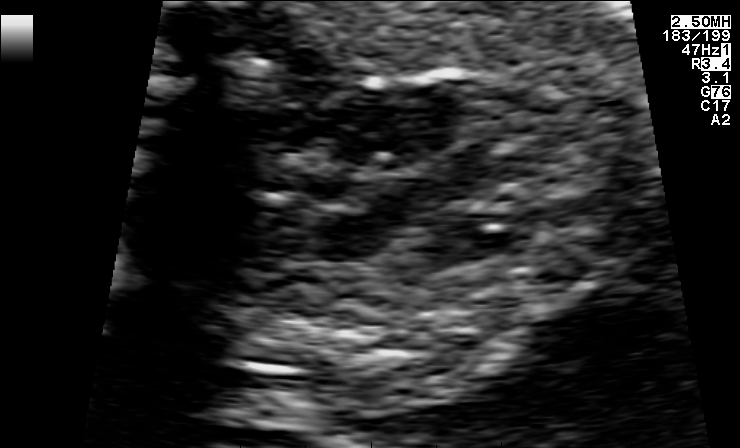
Identify the standard plane in this ultrasound image: fetal abdomen, fetal brain, fetal femur, fetal thorax, maternal cervix, or other. If it's fetal brain and one of the three standard brain planes (trans-thalamic, trans-cerebellum, trans-ventricular), name which.

Other